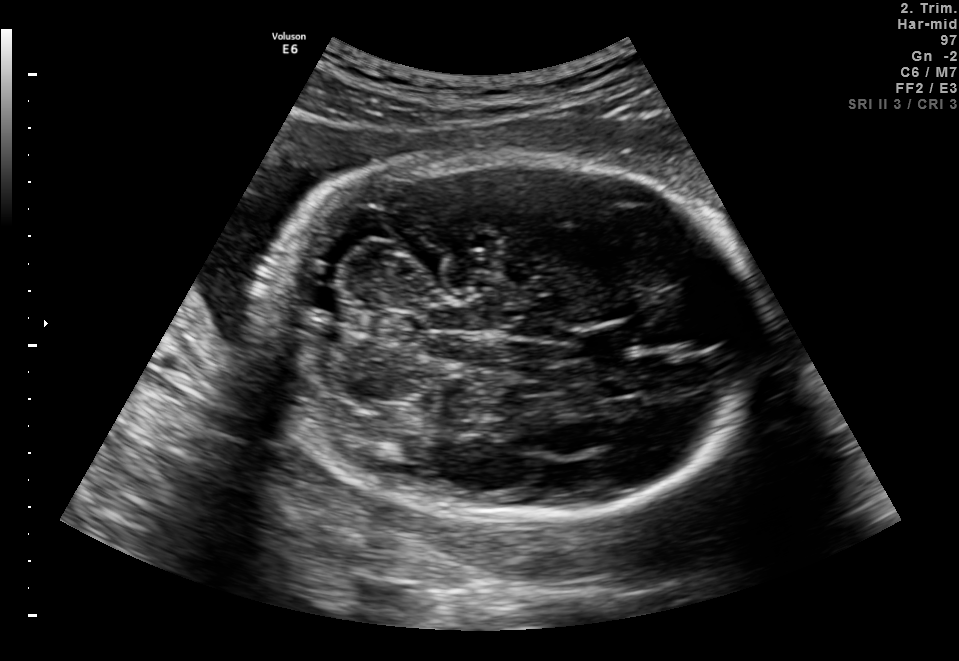
This is a 2D ultrasound frame. Does it show fetal abdomen, fetal brain, fetal femur, fetal thorax, maternal cervix, or other? If it's fetal brain and one of the three standard brain planes (trans-thalamic, trans-cerebellum, trans-ventricular), name which.

Fetal brain (trans-cerebellum plane)